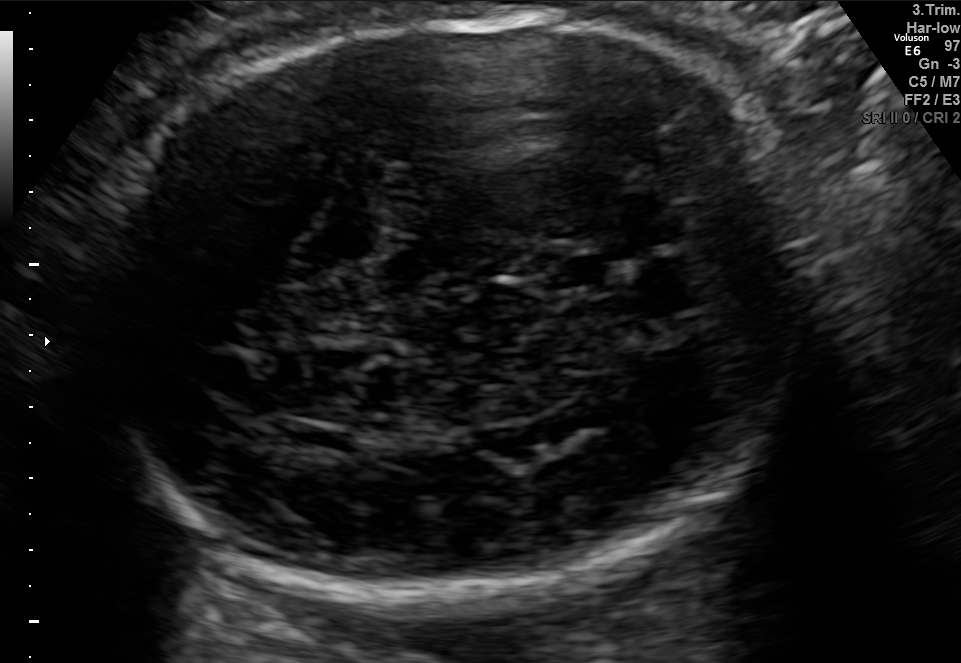
In this fetal brain, trans-thalamic plane, give bounding boxes for the head outline, cavum septum pellucidum (CSP), and lateral ventricle (LV), where visible.

Head: [86,8,815,585]
CSP: [547,253,607,291]
Lateral ventricle: [283,417,351,460]